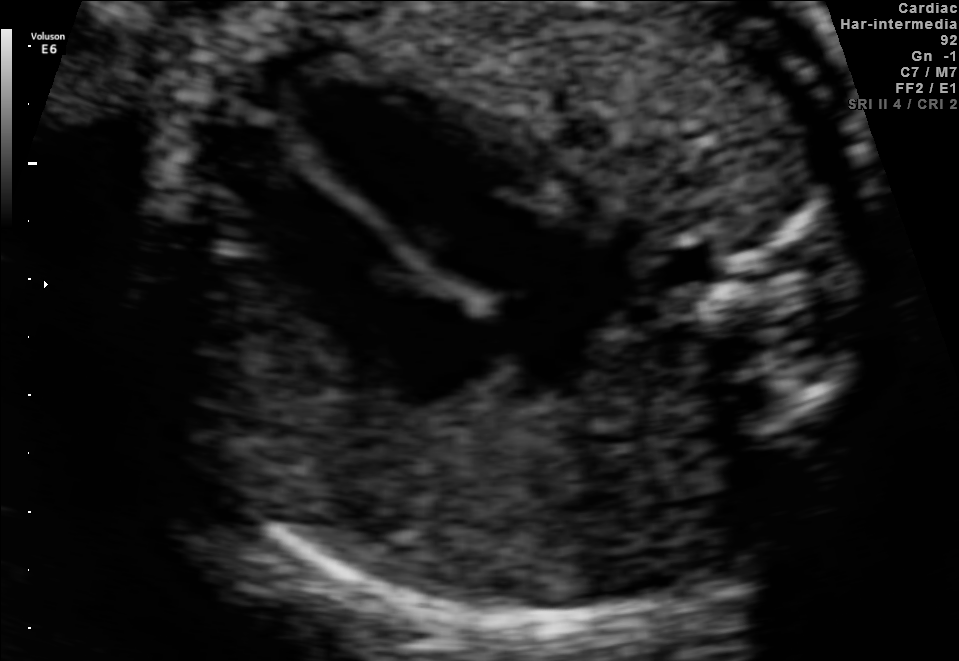
Which standard ultrasound plane is shown: fetal abdomen, fetal brain, fetal femur, fetal thorax, maternal cervix, or other? If it's fetal brain and one of the three standard brain planes (trans-thalamic, trans-cerebellum, trans-ventricular), name which.

Fetal thorax